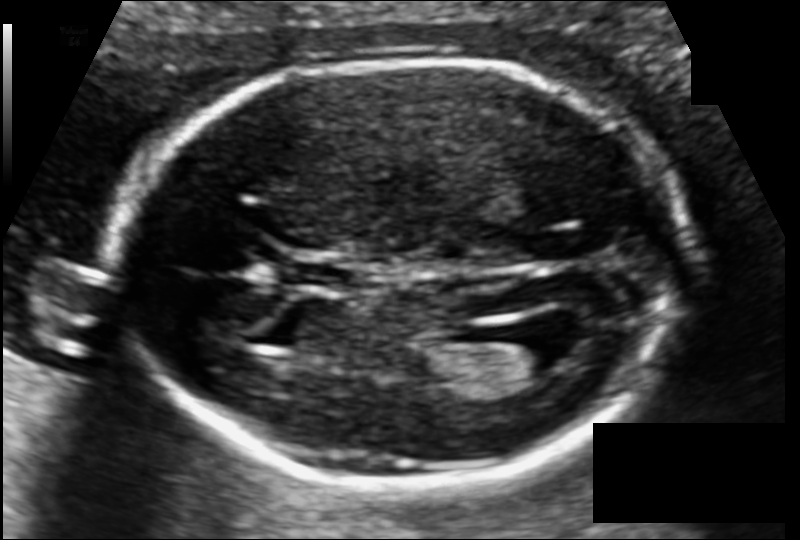
In this fetal head ultrasound, give the bounding box of the cavum septum pellucidum. Image width: 82.9 mm.

[288,262,347,287]